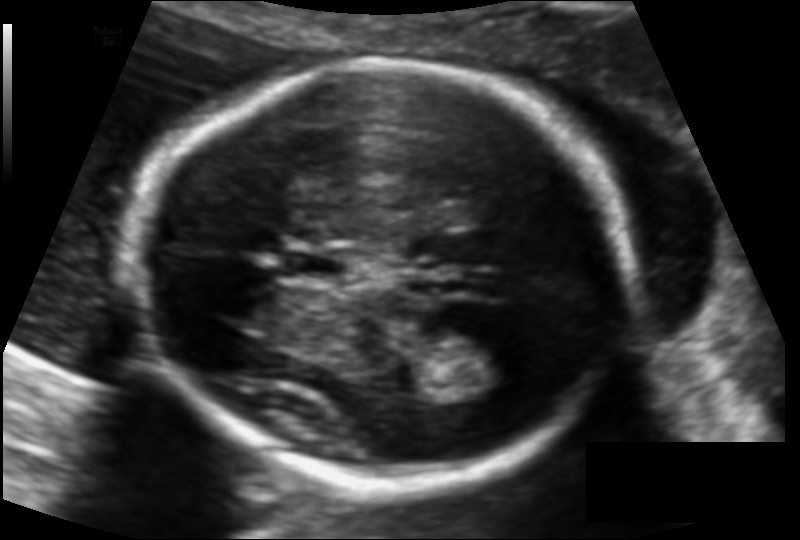
Fetal head ultrasound. Image width: 90.8 mm. Locate the fetal head and, if visible, the cavum septum pellucidum (CSP) and lateral ventricle (LV). Give bounding boxes as [x1,y1,x2,y2].

Head: [141,60,631,482]
CSP: [284,249,346,283]